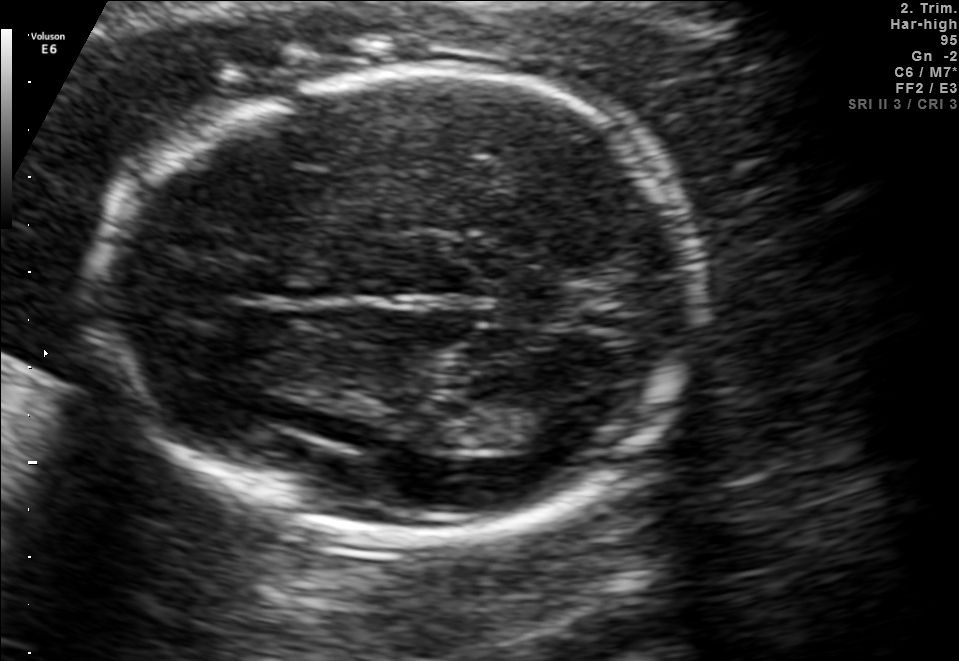
In this fetal brain, trans-thalamic plane, give bounding boxes for the head outline, cavum septum pellucidum (CSP), and lateral ventricle (LV), where visible.

Head: [117,68,700,531]
Lateral ventricle: [492,400,586,455]